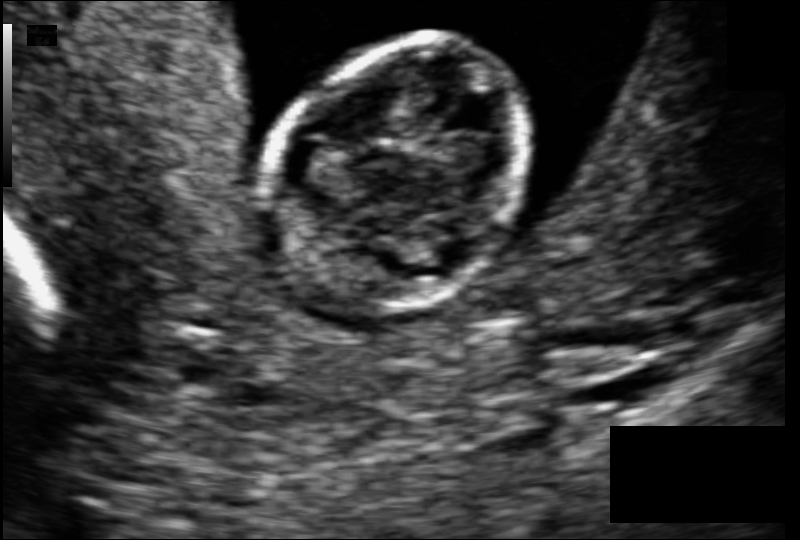
From this fetal ultrasound, estimate the head circumference (image width 63.6 mm).

Head circumference: 68.7 mm.